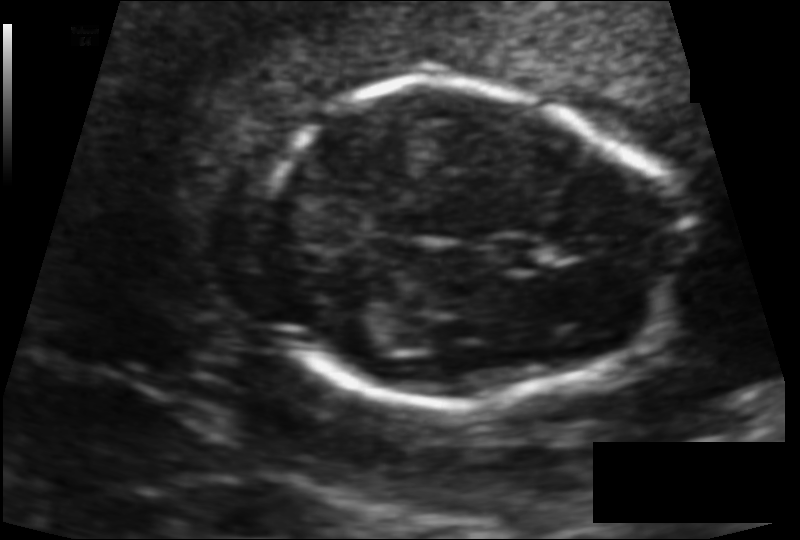
Fetal head ultrasound. Image width: 80.4 mm. Give [x1,y1,x2,y2] bounding boxes for each visible structure among: fetal head, CSP, LV.

Head: [254,84,682,407]
CSP: [492,240,543,270]
Lateral ventricle: [331,313,392,351]